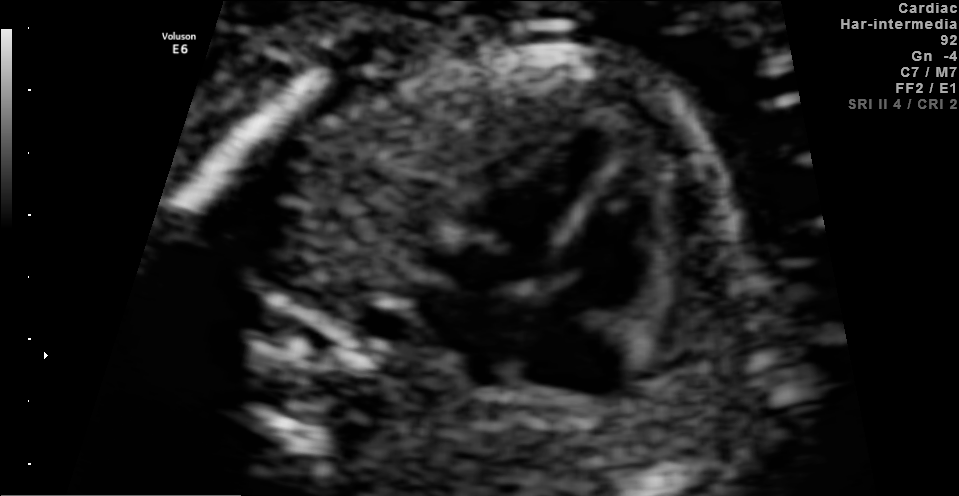
Classify this ultrasound image as one of these — fetal abdomen, fetal brain, fetal femur, fetal thorax, maternal cervix, or other. If it's fetal brain and one of the three standard brain planes (trans-thalamic, trans-cerebellum, trans-ventricular), name which.

Fetal thorax